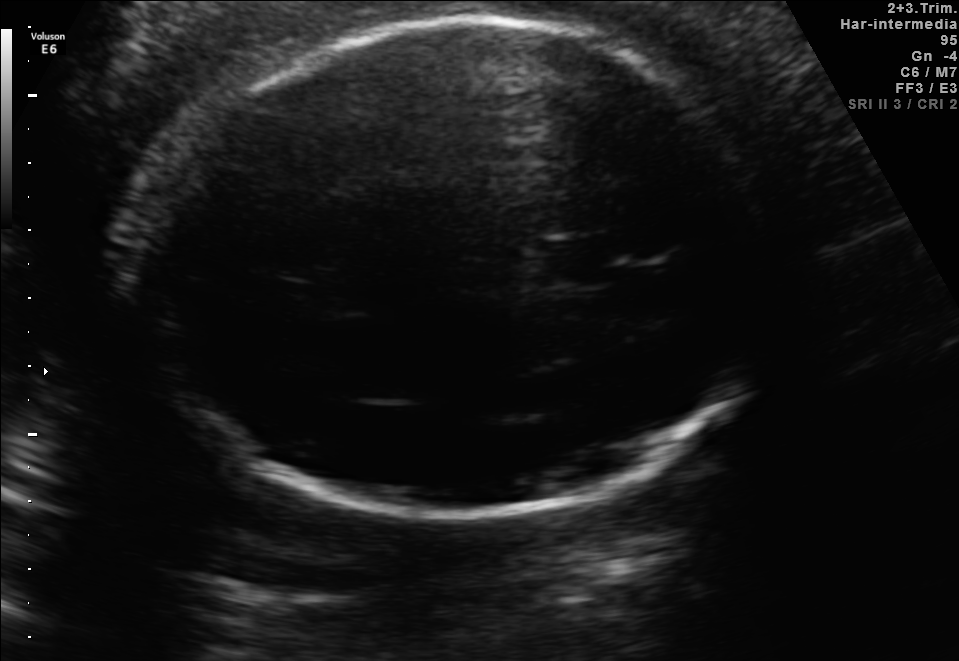
In this fetal brain, trans-thalamic plane, give bounding boxes for the head outline, cavum septum pellucidum (CSP), and lateral ventricle (LV), where visible.

Head: [137,22,762,517]
CSP: [536,237,608,285]